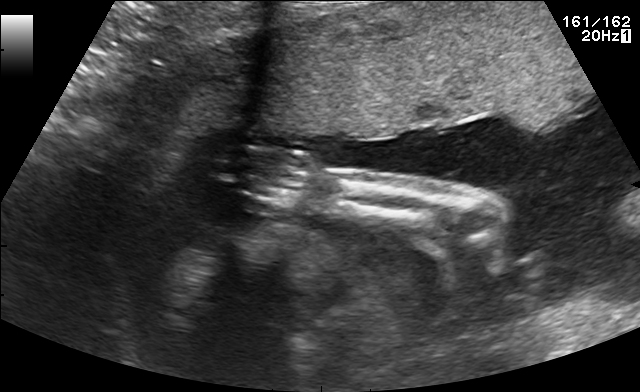
This is a 2D ultrasound frame. Does it show fetal abdomen, fetal brain, fetal femur, fetal thorax, maternal cervix, or other? If it's fetal brain and one of the three standard brain planes (trans-thalamic, trans-cerebellum, trans-ventricular), name which.

Other